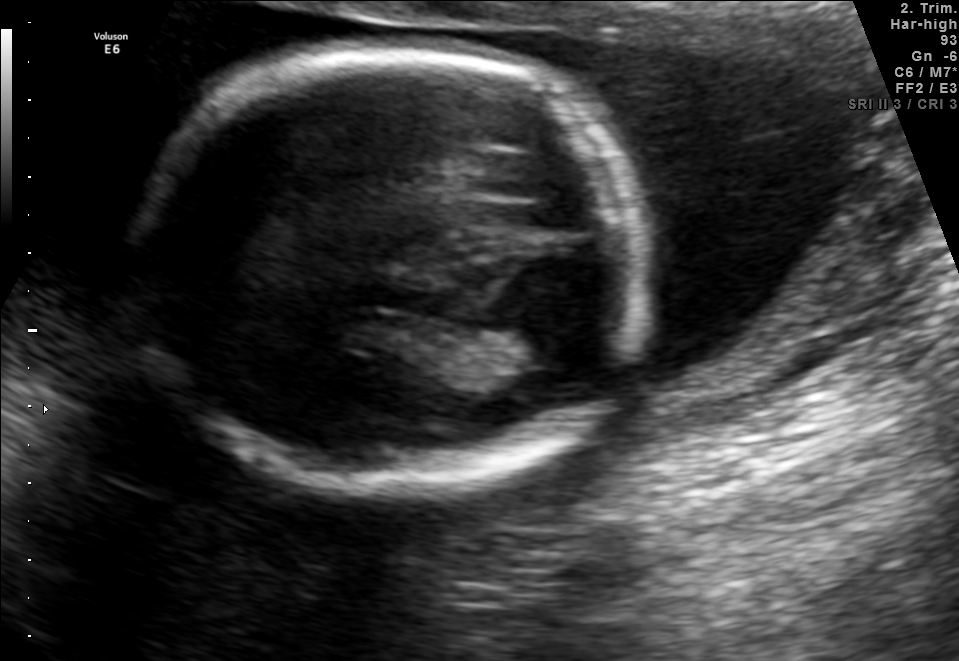
Identify the standard plane in this ultrasound image: fetal abdomen, fetal brain, fetal femur, fetal thorax, maternal cervix, or other. If it's fetal brain and one of the three standard brain planes (trans-thalamic, trans-cerebellum, trans-ventricular), name which.

Fetal brain